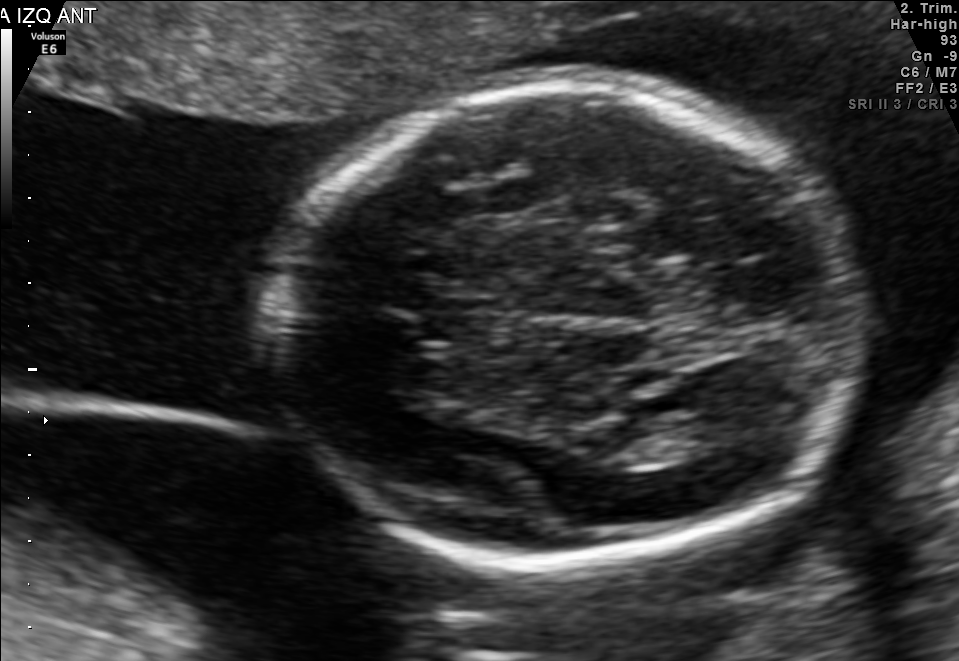
Fetal brain, trans-thalamic plane. Locate the fetal head.

Head: [277,85,866,564]